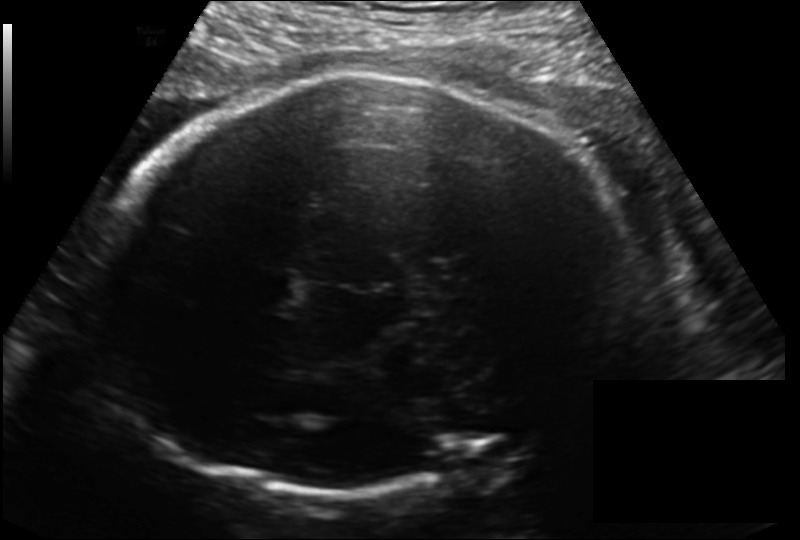
Estimate the fetal head circumference from this 2D ultrasound. Image width: 158.6 mm.

Head circumference: 300.4 mm.